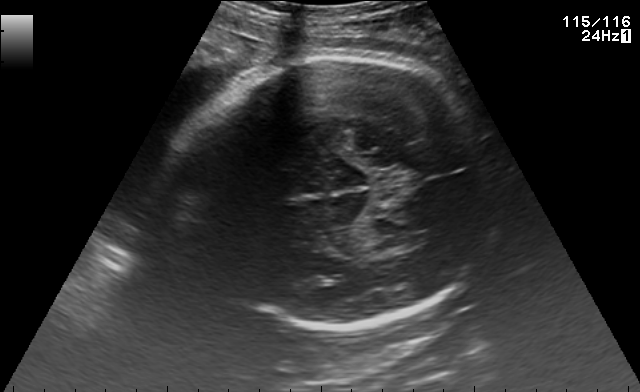
Fetal brain, trans-thalamic plane. Locate the fetal head and, if visible, the cavum septum pellucidum (CSP) and lateral ventricle (LV). Give bounding boxes as [x1,y1,x2,y2].

Head: [163,56,501,330]